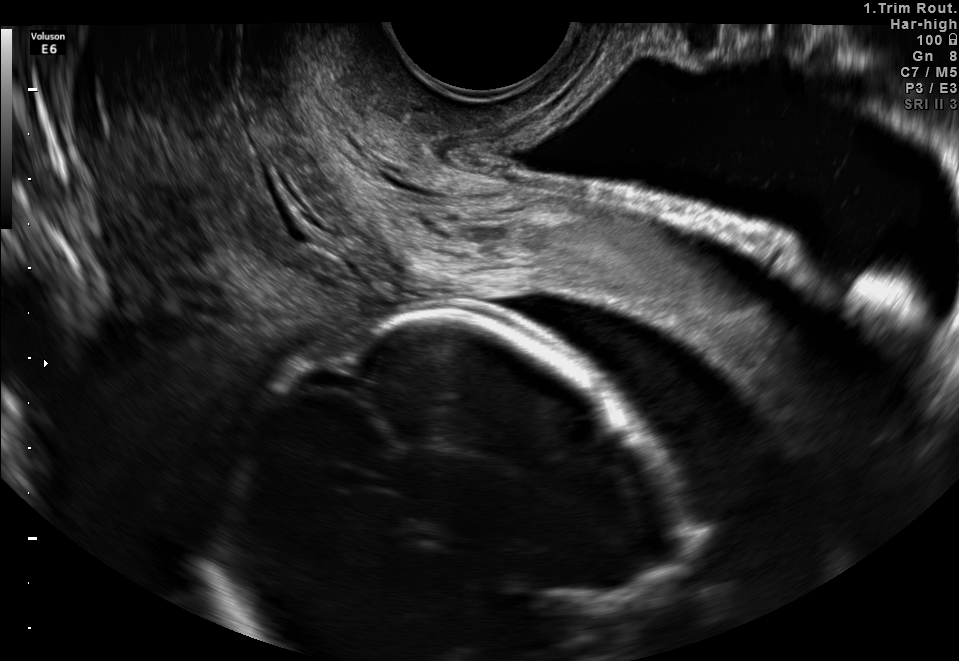
This is a 2D ultrasound frame. Does it show fetal abdomen, fetal brain, fetal femur, fetal thorax, maternal cervix, or other? If it's fetal brain and one of the three standard brain planes (trans-thalamic, trans-cerebellum, trans-ventricular), name which.

Maternal cervix